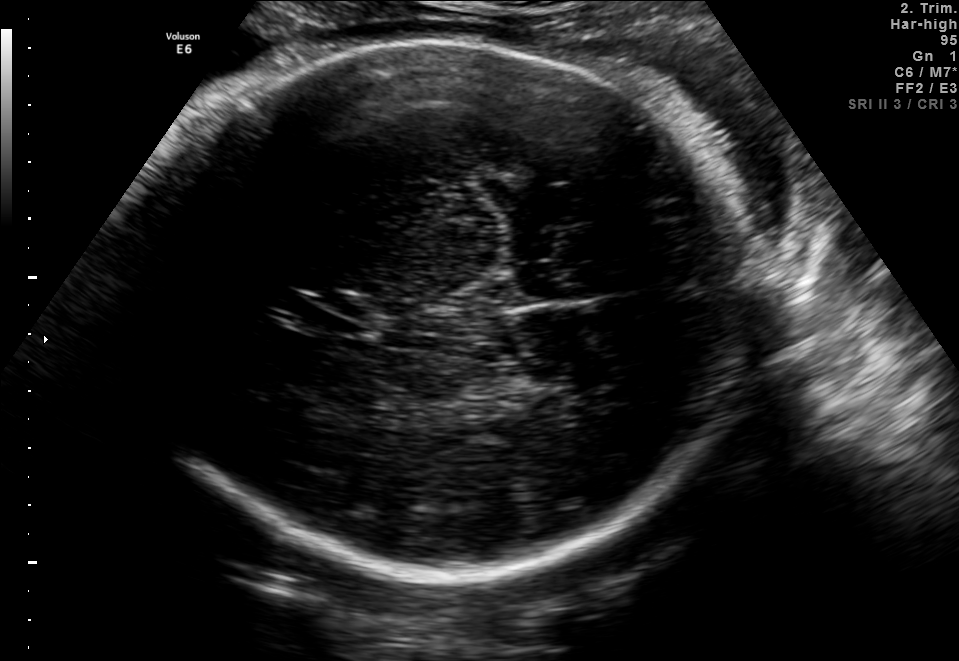
In this fetal brain, trans-thalamic plane, give the bounding box of the fetal head.

[124,43,749,576]